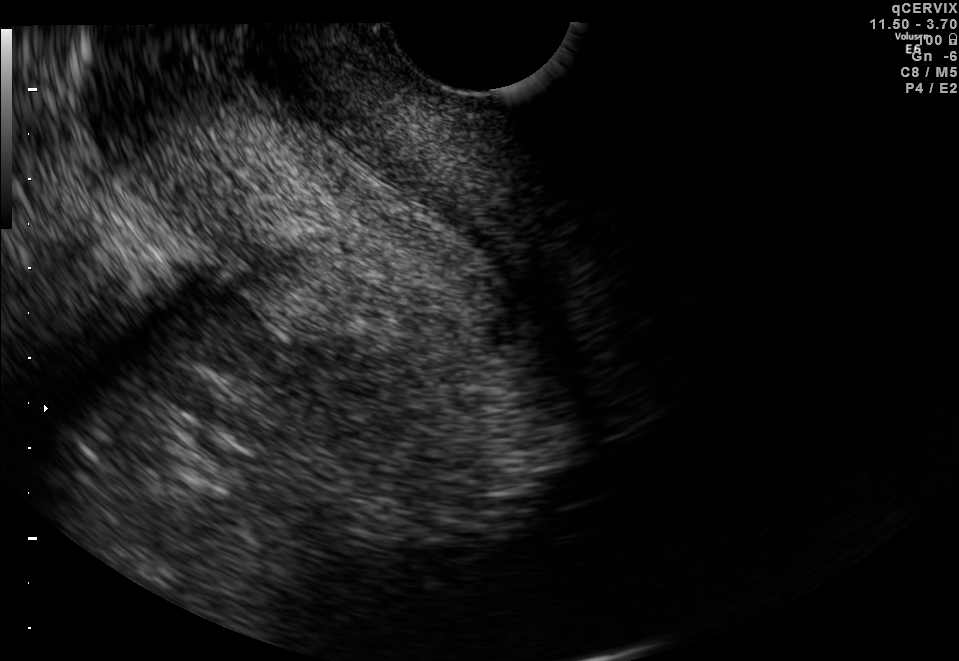
Classify this ultrasound image as one of these — fetal abdomen, fetal brain, fetal femur, fetal thorax, maternal cervix, or other. If it's fetal brain and one of the three standard brain planes (trans-thalamic, trans-cerebellum, trans-ventricular), name which.

Maternal cervix